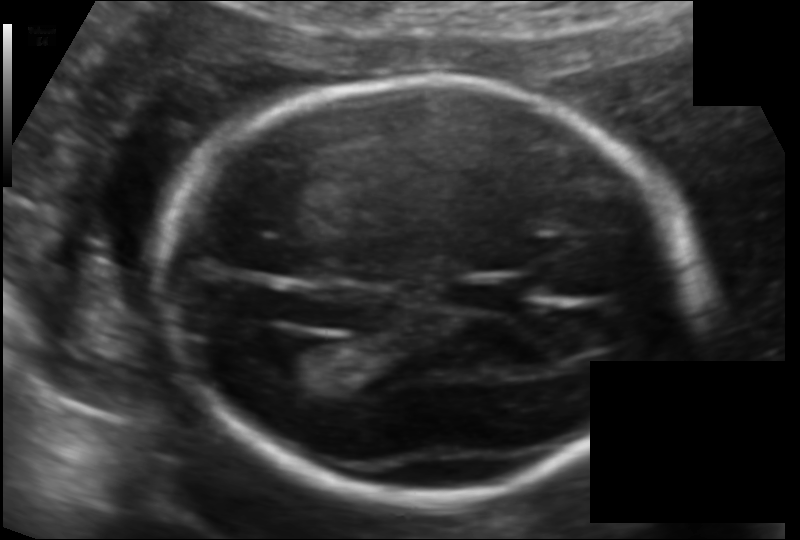
Estimate the fetal head circumference from this 2D ultrasound.

Head circumference: 181.9 mm (image width 94.6 mm).